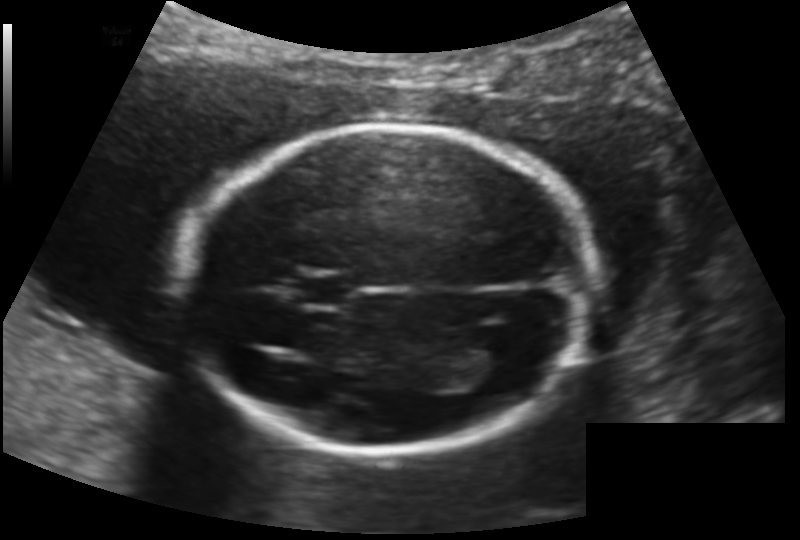
In this fetal head ultrasound, give bounding boxes for the head outline, cavum septum pellucidum (CSP), and lateral ventricle (LV), where visible. Image width: 116.3 mm.

Head: [182,125,601,451]
CSP: [297,275,349,305]
Lateral ventricle: [456,348,518,388]